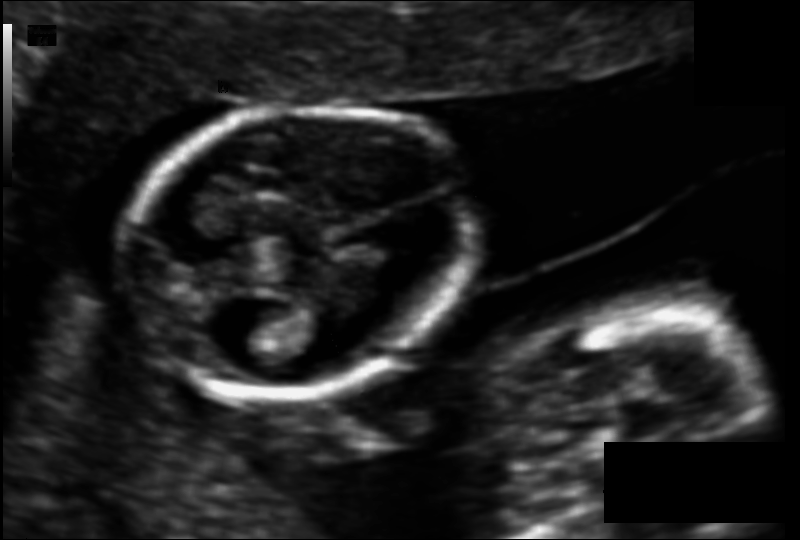
What is the fetal head circumference? Image width is 76.3 mm.

99.7 mm